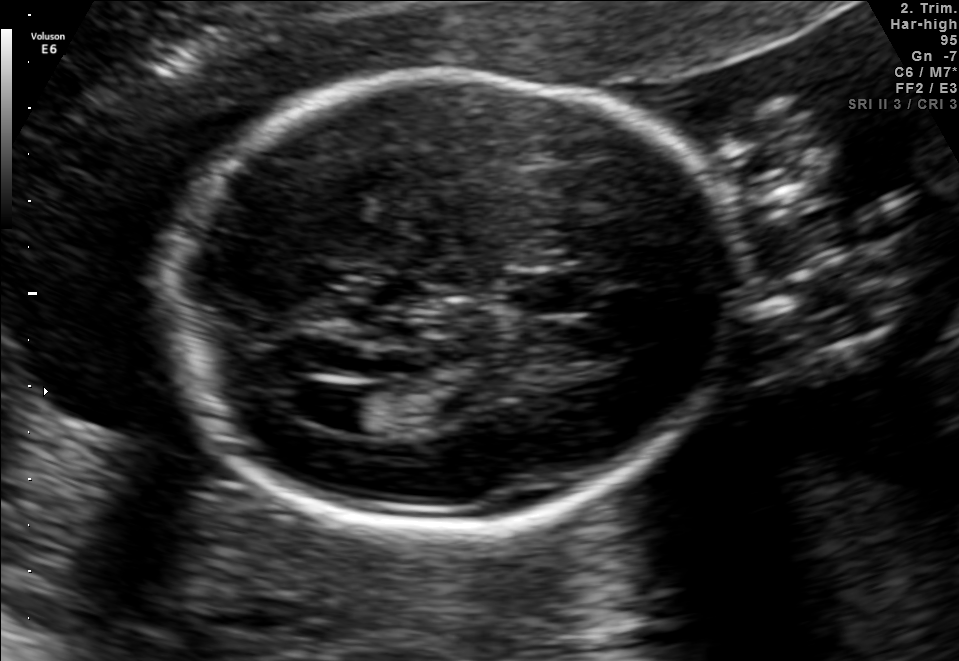
Fetal brain, trans-ventricular plane. Locate the lateral ventricle.

Lateral ventricle: [272,372,379,436]